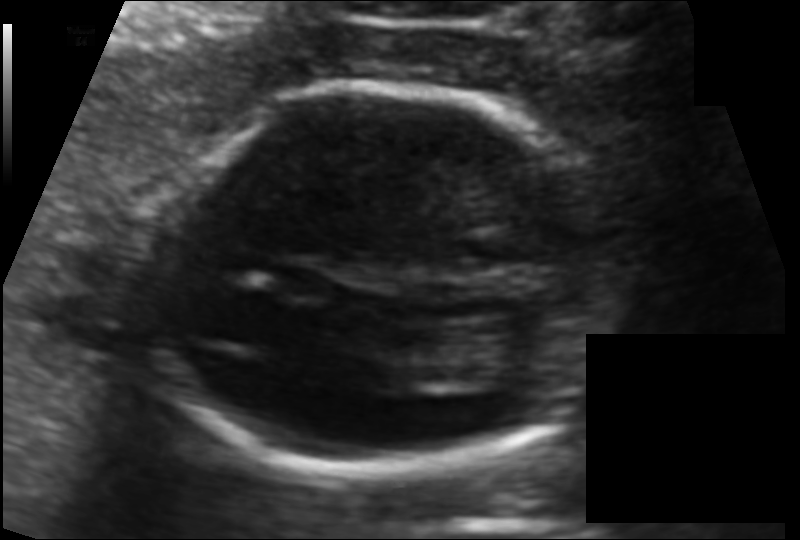
What is the fetal head circumference? Image width is 80.1 mm.

142.3 mm